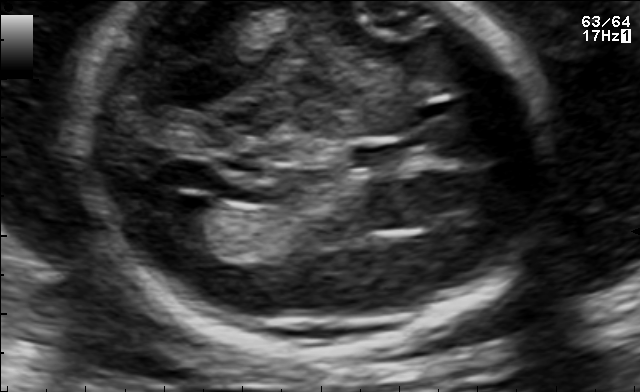
Fetal brain, trans-ventricular plane. Where is the lateral ventricle?

Lateral ventricle bounding box: [142,187,214,242]